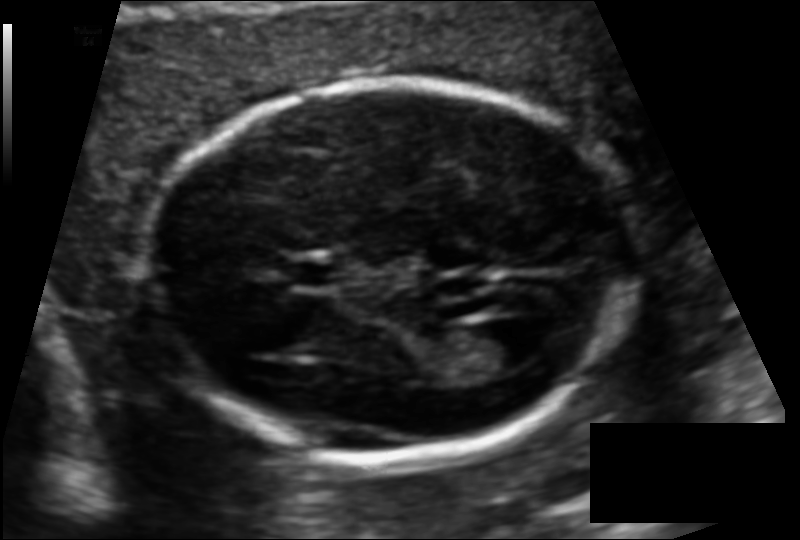
Measure the fetal head circumference shown in this ultrasound image. Image width: 88.0 mm.

Head circumference: 155.3 mm.